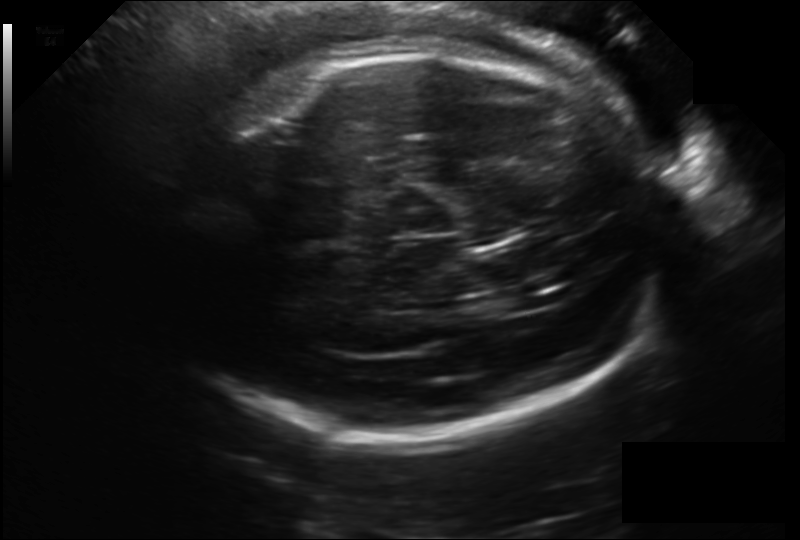
Estimate the fetal head circumference from this 2D ultrasound.

Head circumference: 289.5 mm (image width 162.0 mm).